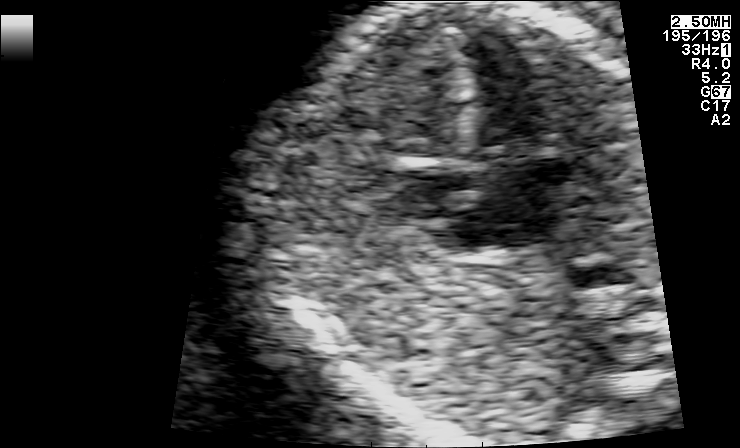
Identify the standard plane in this ultrasound image: fetal abdomen, fetal brain, fetal femur, fetal thorax, maternal cervix, or other. If it's fetal brain and one of the three standard brain planes (trans-thalamic, trans-cerebellum, trans-ventricular), name which.

Fetal thorax